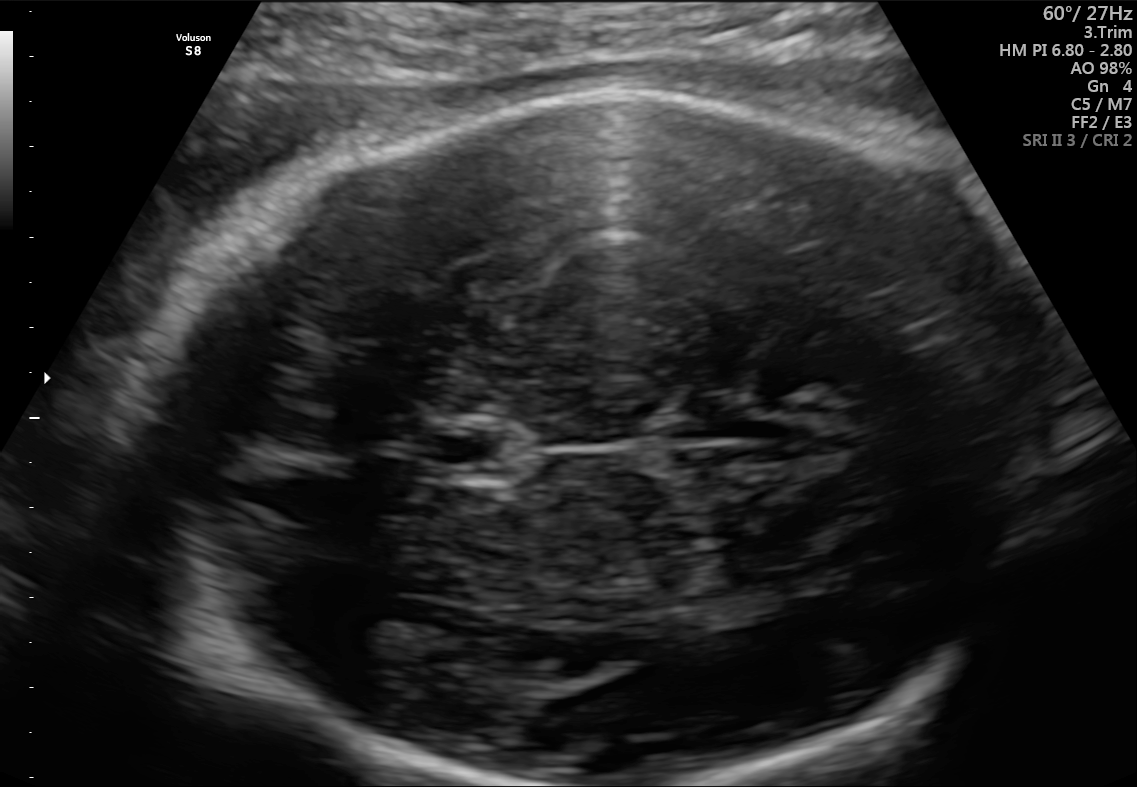
Fetal brain, trans-thalamic plane. Locate the fetal head and, if visible, the cavum septum pellucidum (CSP) and lateral ventricle (LV). Give bounding boxes as [x1,y1,x2,y2].

Head: [124,88,1069,785]
CSP: [421,422,517,479]